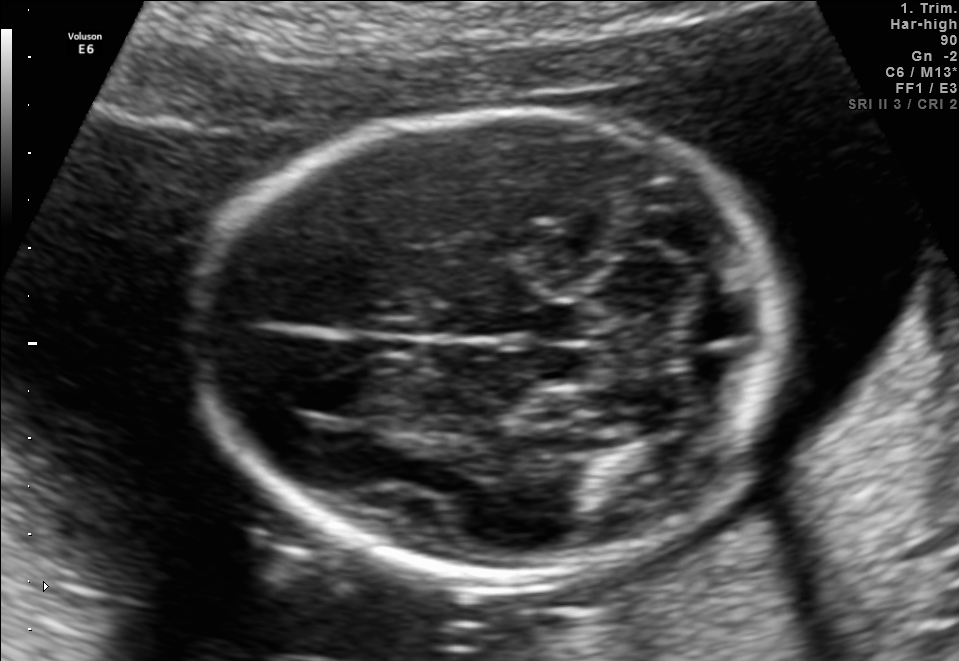
Fetal brain, trans-cerebellum plane. Locate the fetal head.

Head: [205,109,788,572]